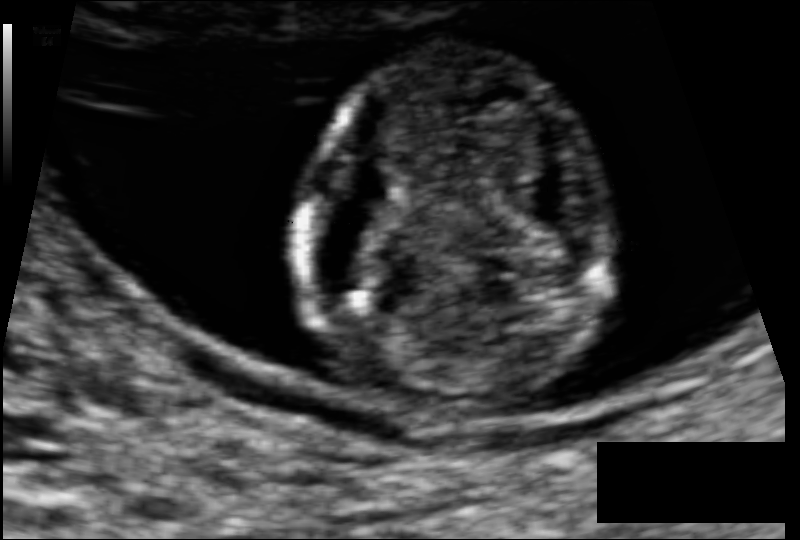
Measure the fetal head circumference shown in this ultrasound image. Image width: 59.5 mm.

Head circumference: 80.5 mm.